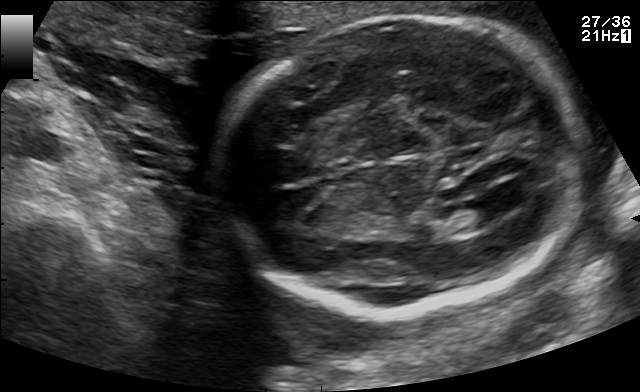
Fetal brain, trans-ventricular plane. Where is the fetal head?

Head bounding box: [212,11,595,319]